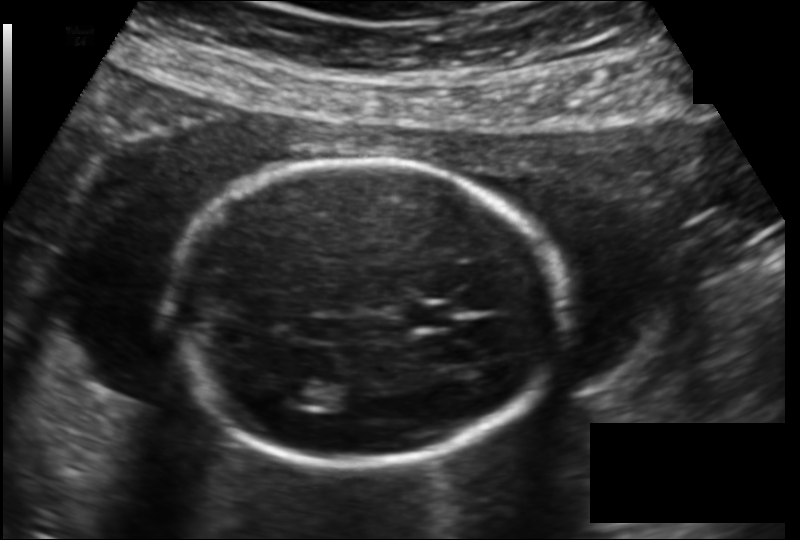
Fetal head ultrasound. Image width: 119.1 mm. Where is the lateral ventricle?

Lateral ventricle bounding box: [272,374,323,412]